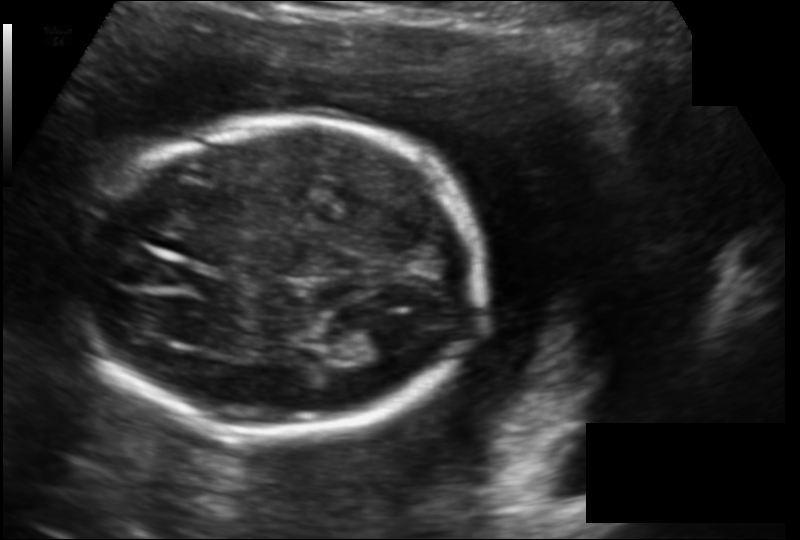
Fetal head ultrasound. Image width: 113.3 mm. Locate the fetal head.

Head: [75,119,481,434]